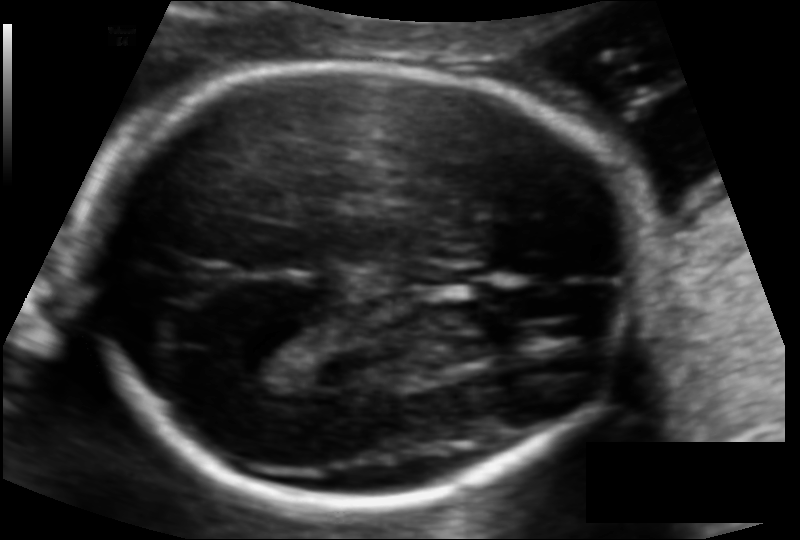
Fetal head ultrasound. Image width: 86.6 mm. Where is the fetal head?

Head bounding box: [82,65,643,505]